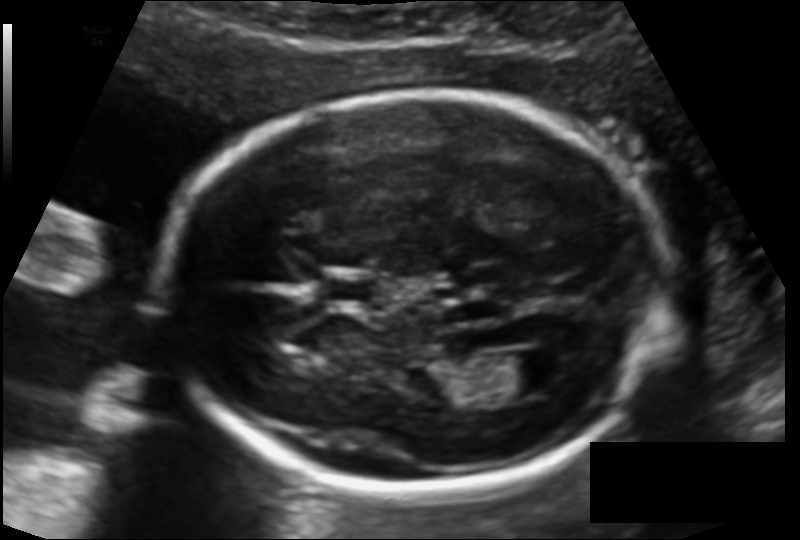
Fetal head ultrasound. Image width: 101.2 mm. Locate the lateral ventricle.

Lateral ventricle: [484,348,563,404]